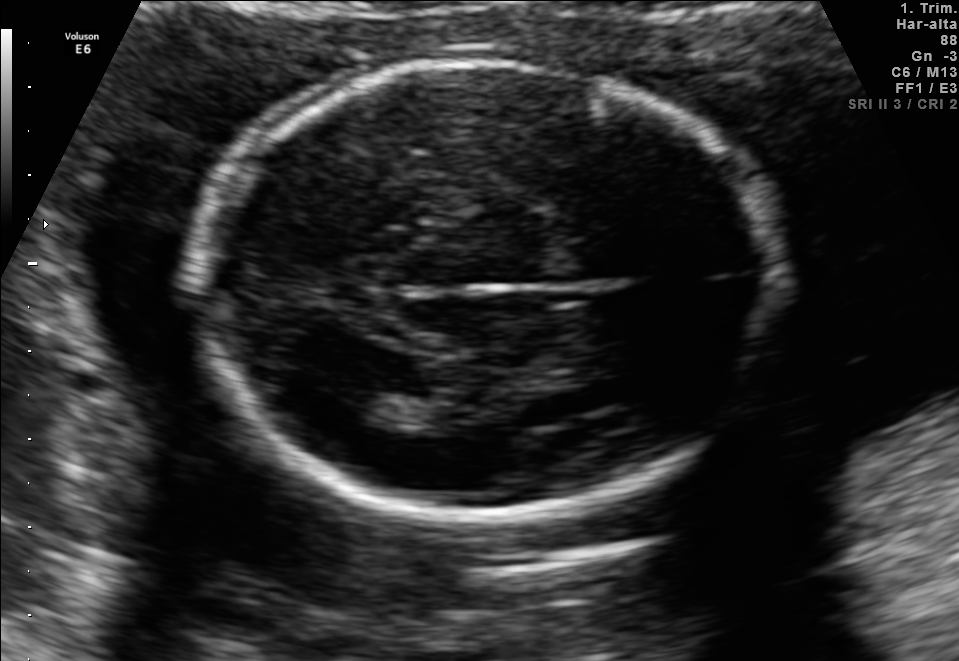
In this fetal brain, trans-thalamic plane, give the bounding box of the lateral ventricle.

[325,376,405,434]